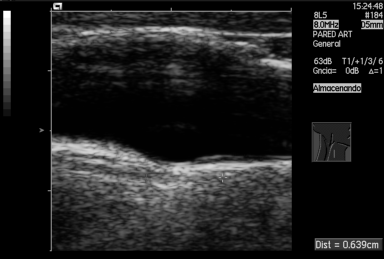
Identify the standard plane in this ultrasound image: fetal abdomen, fetal brain, fetal femur, fetal thorax, maternal cervix, or other. If it's fetal brain and one of the three standard brain planes (trans-thalamic, trans-cerebellum, trans-ventricular), name which.

Other